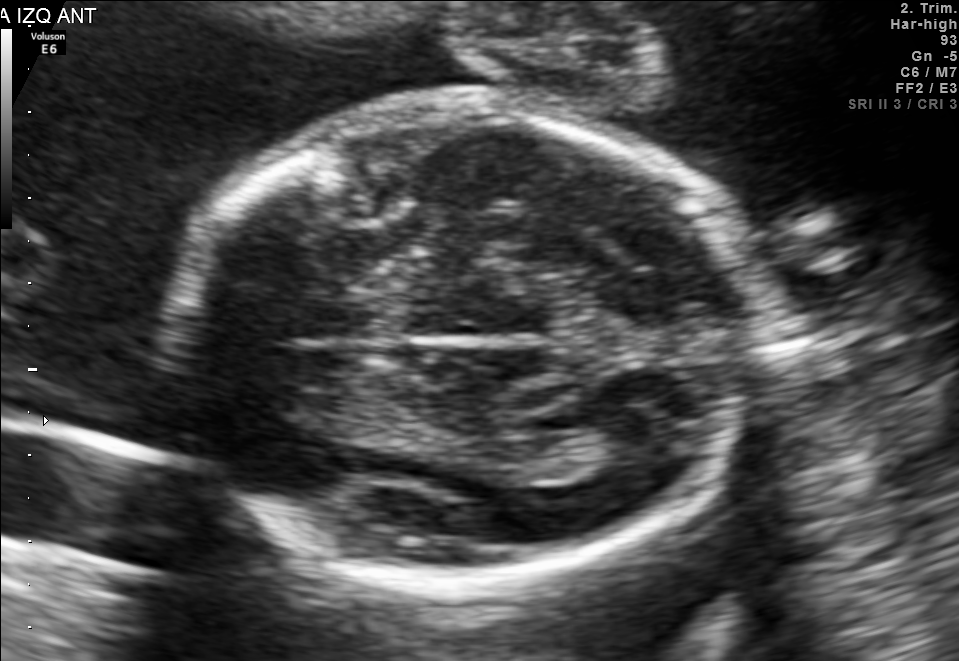
Fetal brain, trans-thalamic plane. Where is the lateral ventricle?

Lateral ventricle bounding box: [559,422,657,480]